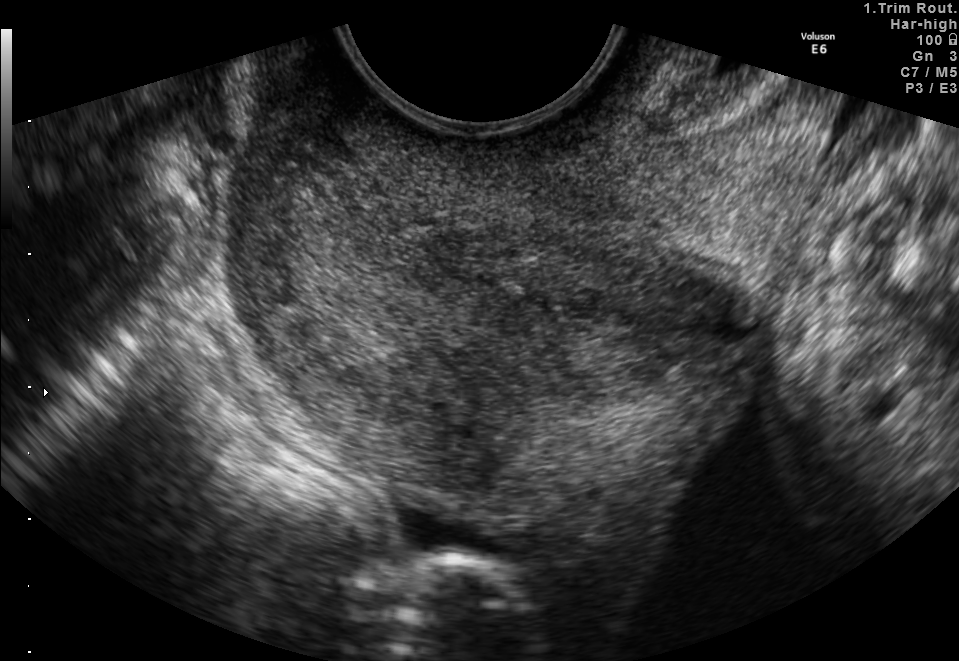
Which standard ultrasound plane is shown: fetal abdomen, fetal brain, fetal femur, fetal thorax, maternal cervix, or other? If it's fetal brain and one of the three standard brain planes (trans-thalamic, trans-cerebellum, trans-ventricular), name which.

Maternal cervix